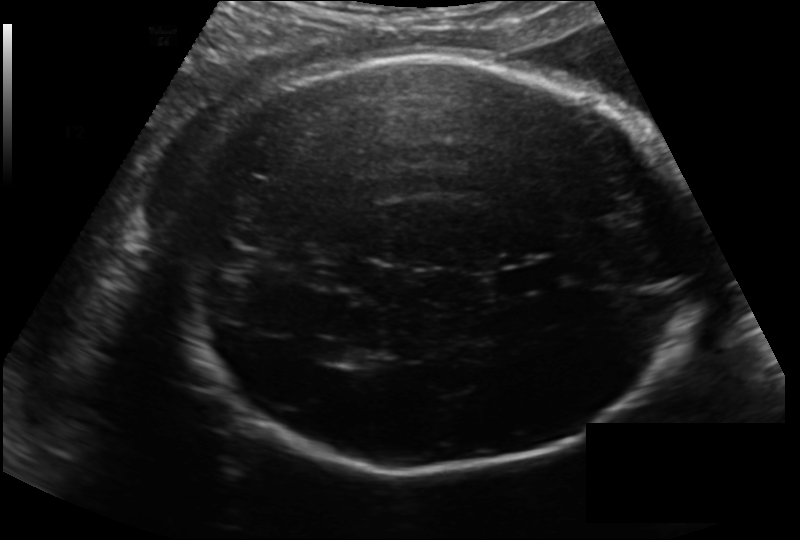
In this fetal head ultrasound, give bounding boxes for the head outline, cavum septum pellucidum (CSP), and lateral ventricle (LV), where visible. Image width: 146.5 mm.

Head: [171,56,699,468]
CSP: [490,254,570,302]